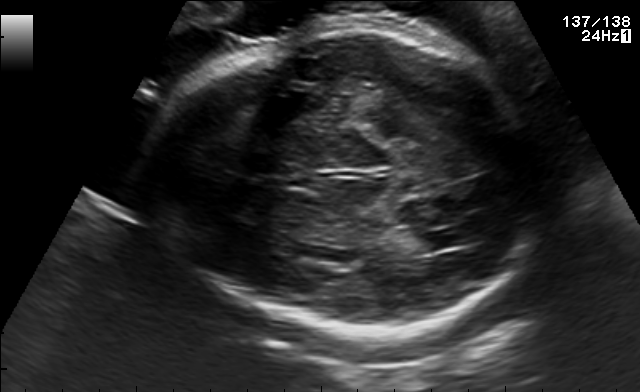
Fetal brain, trans-thalamic plane. Locate the lateral ventricle.

Lateral ventricle: [410,224,469,256]